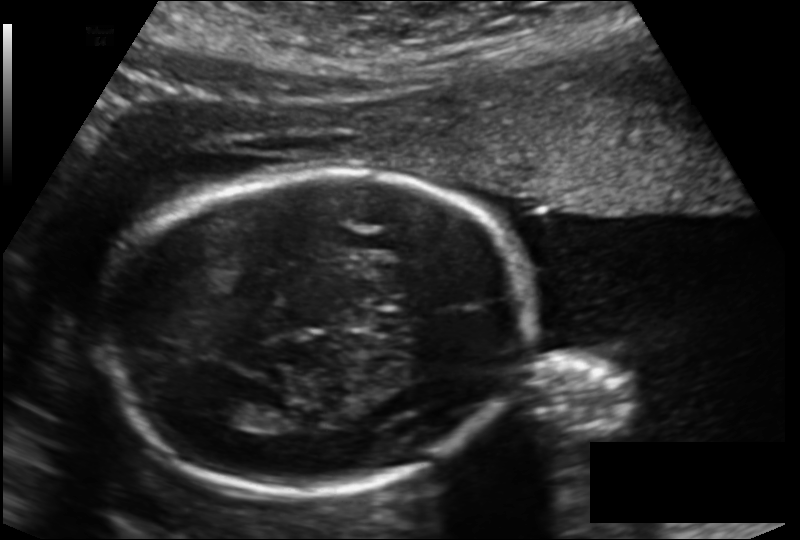
Fetal head ultrasound. Image width: 123.8 mm. Locate the lateral ventricle.

Lateral ventricle: [201,394,262,429]